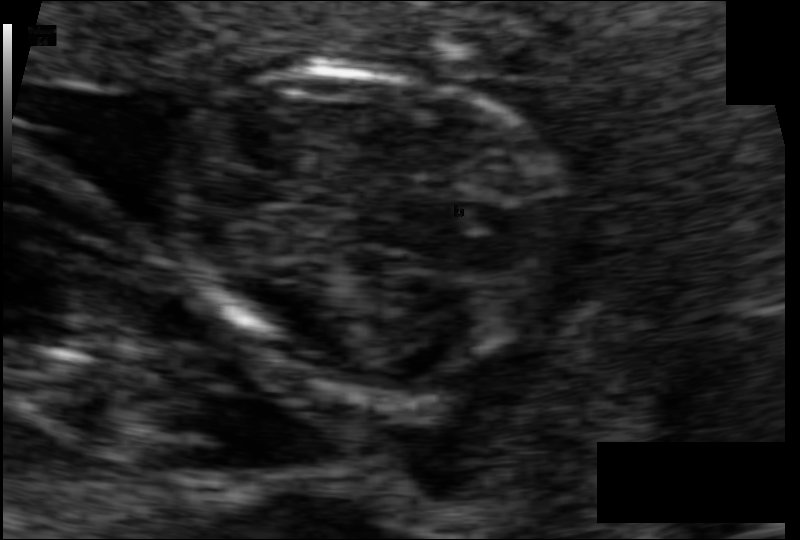
Fetal head ultrasound. Image width: 48.5 mm. Where is the fetal head?

Head bounding box: [166,64,567,373]